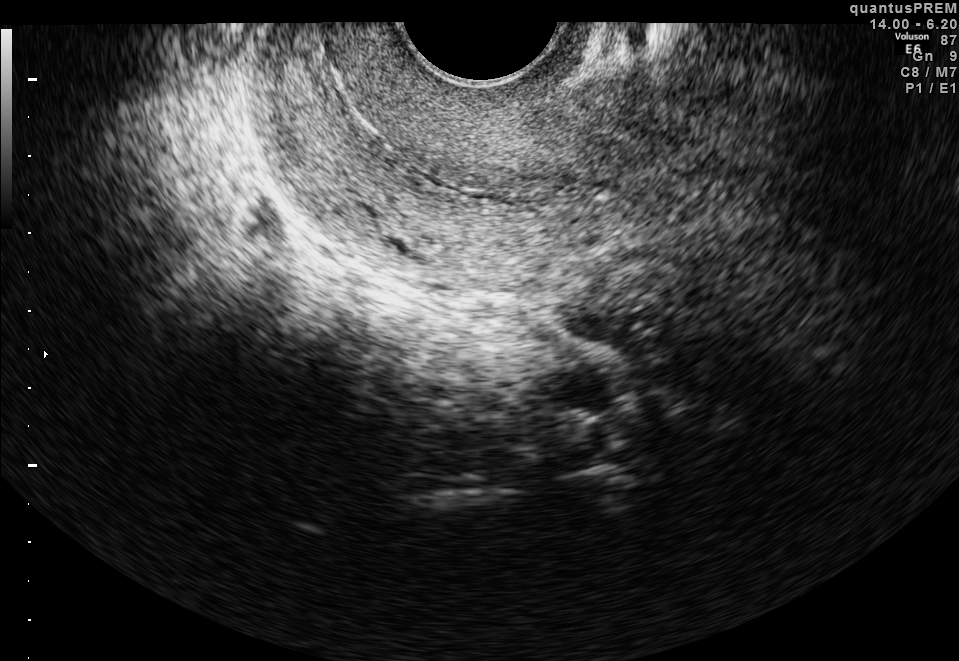
This is a 2D ultrasound frame. Does it show fetal abdomen, fetal brain, fetal femur, fetal thorax, maternal cervix, or other? If it's fetal brain and one of the three standard brain planes (trans-thalamic, trans-cerebellum, trans-ventricular), name which.

Maternal cervix